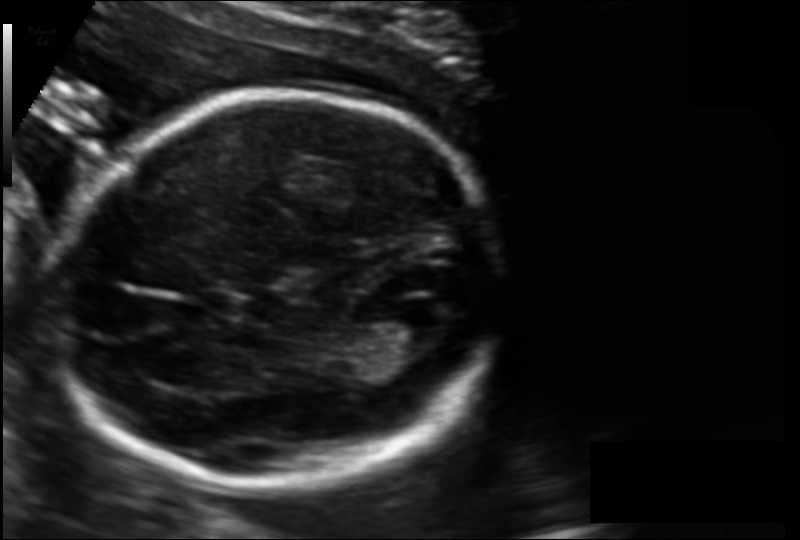
Fetal head ultrasound. Image width: 102.4 mm. Locate the fetal head.

Head: [60,91,498,488]